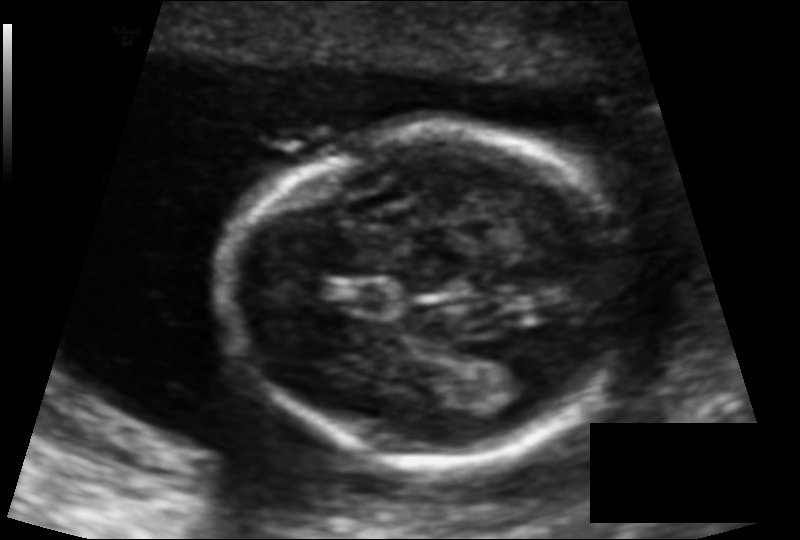
In this fetal head ultrasound, give bounding boxes for the head outline, cavum septum pellucidum (CSP), and lateral ventricle (LV), where visible. Image width: 81.7 mm.

Head: [232,129,621,463]